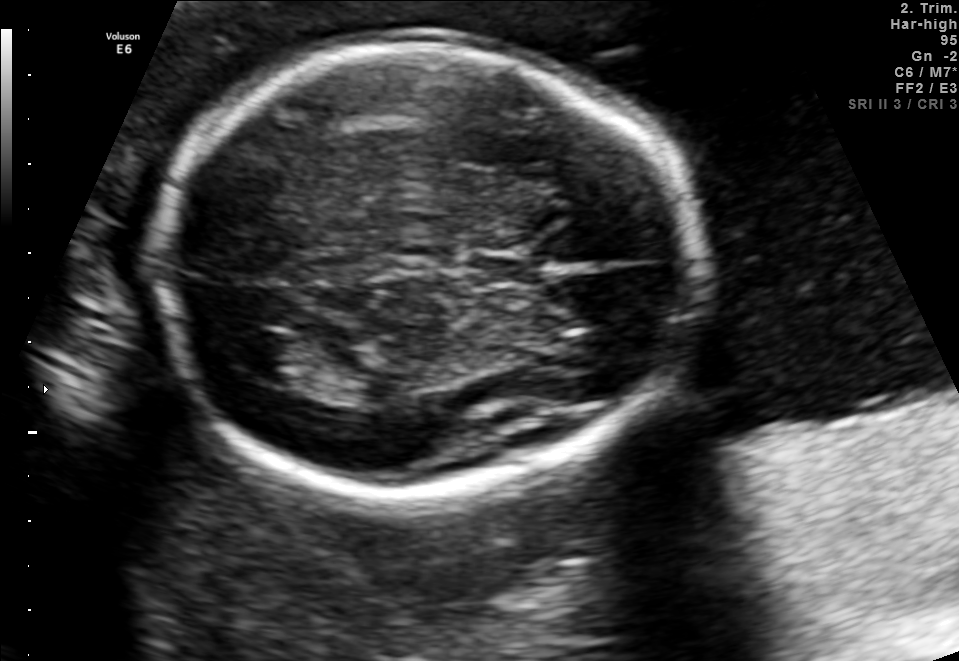
Fetal brain, trans-thalamic plane. Give [x1,y1,x2,y2] bounding boxes for each visible structure among: fetal head, CSP, LV.

Head: [151,41,698,496]
CSP: [471,252,535,285]
Lateral ventricle: [217,320,303,386]